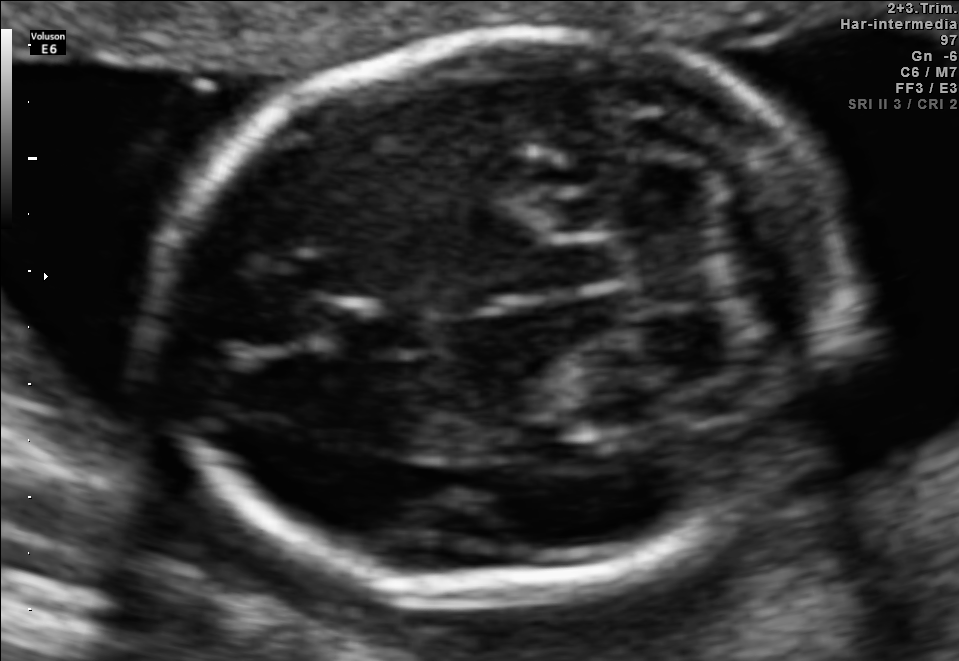
Fetal brain, trans-cerebellum plane. Give [x1,y1,x2,y2] bounding boxes for each visible structure among: fetal head, CSP, LV.

Head: [161,28,846,597]
CSP: [325,306,430,356]